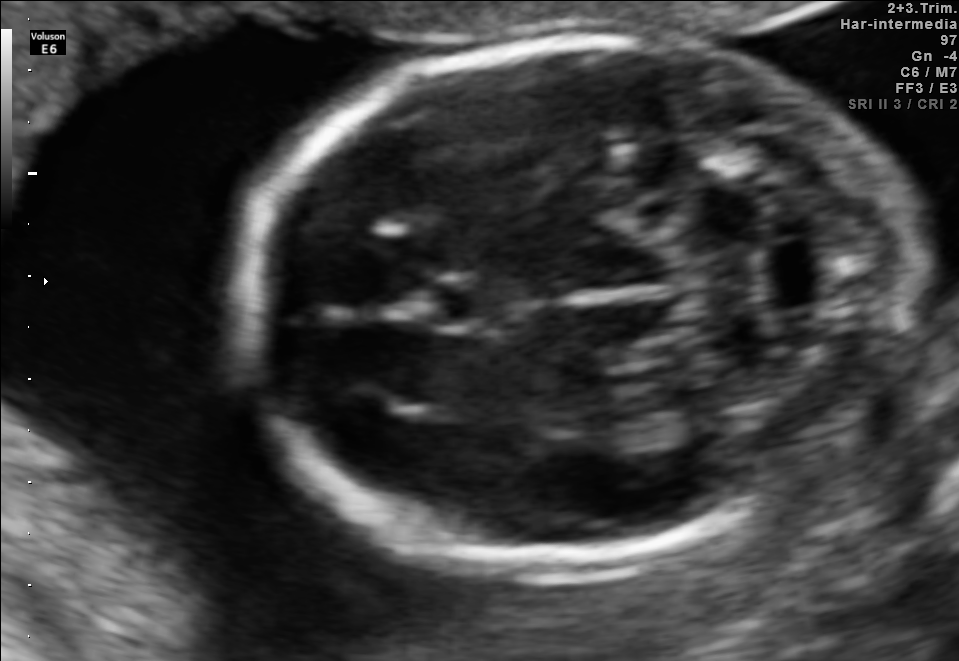
Fetal brain, trans-cerebellum plane. Locate the fetal head and, if visible, the cavum septum pellucidum (CSP) and lateral ventricle (LV). Give bounding boxes as [x1,y1,x2,y2].

Head: [245,37,908,562]
CSP: [425,273,520,332]